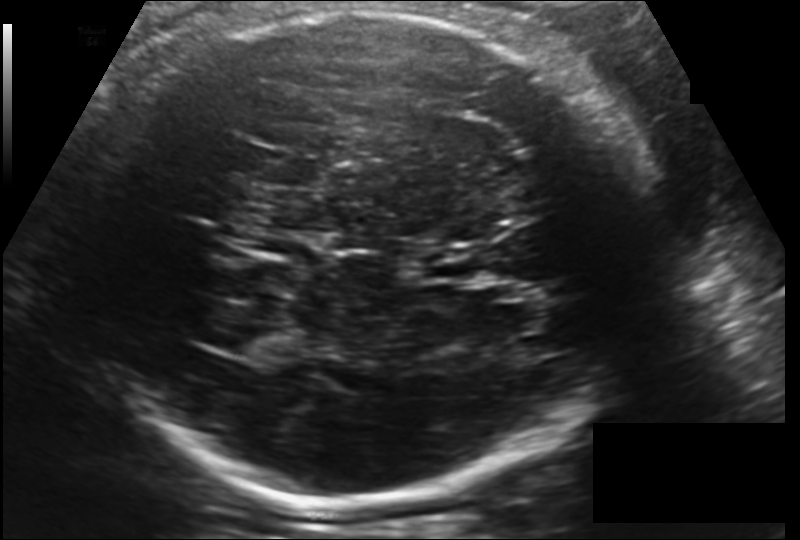
Fetal head ultrasound. Image width: 145.0 mm. Where is the lateral ventricle?

Lateral ventricle bounding box: [212,316,279,364]